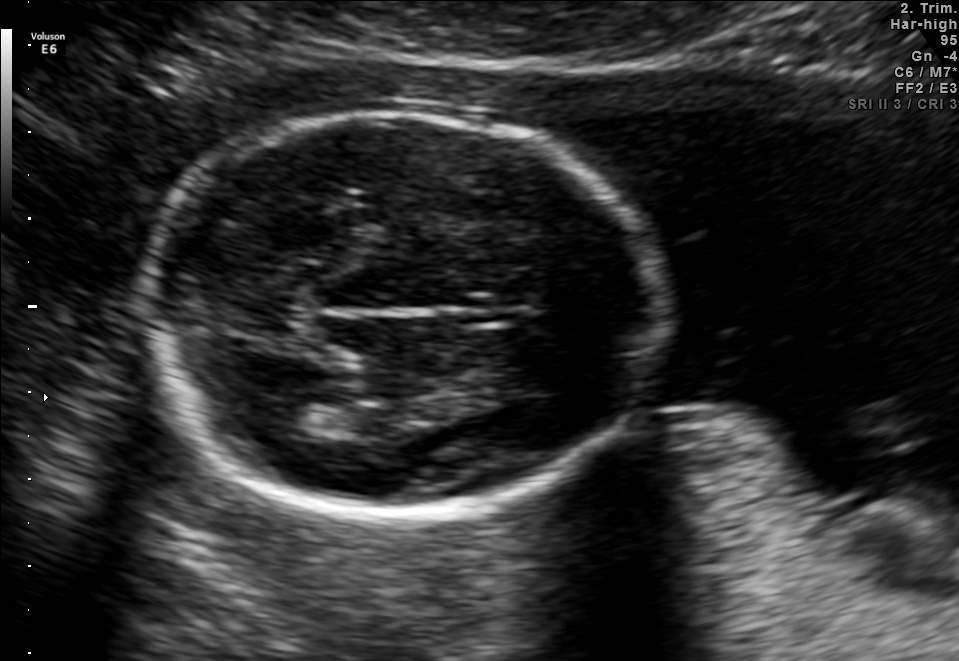
Fetal brain, trans-thalamic plane. Locate the fetal head and, if visible, the cavum septum pellucidum (CSP) and lateral ventricle (LV). Give bounding boxes as [x1,y1,x2,y2].

Head: [133,110,662,517]
Lateral ventricle: [261,396,319,439]